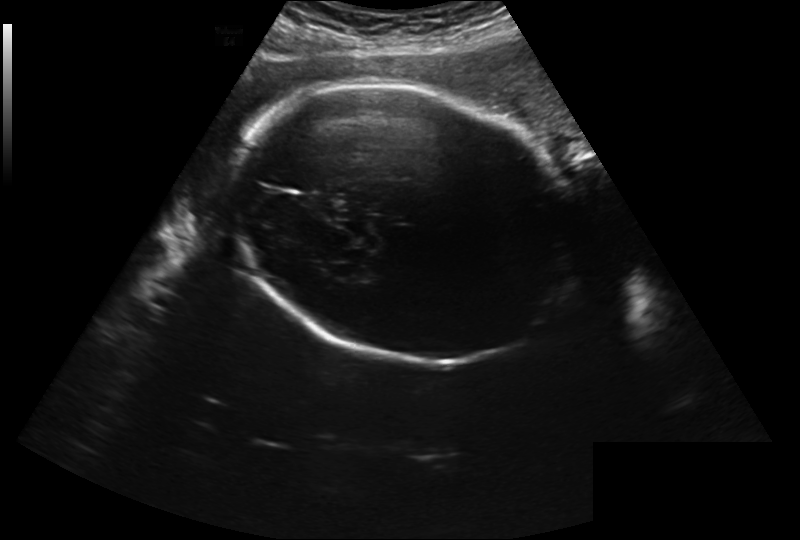
What is the fetal head circumference? Image width is 223.8 mm.

279.4 mm